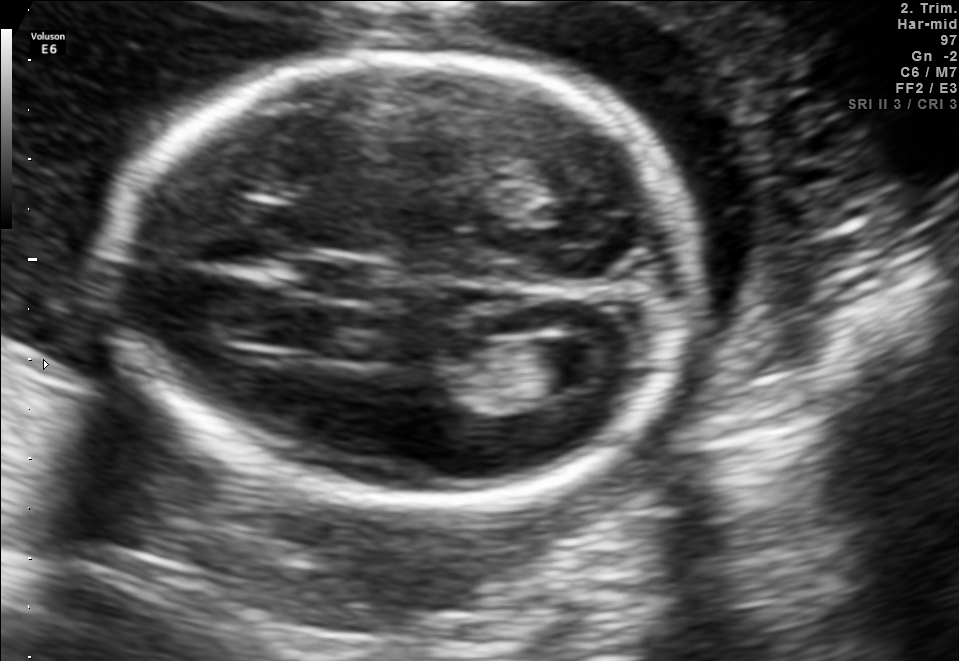
Classify this ultrasound image as one of these — fetal abdomen, fetal brain, fetal femur, fetal thorax, maternal cervix, or other. If it's fetal brain and one of the three standard brain planes (trans-thalamic, trans-cerebellum, trans-ventricular), name which.

Fetal brain (trans-ventricular plane)